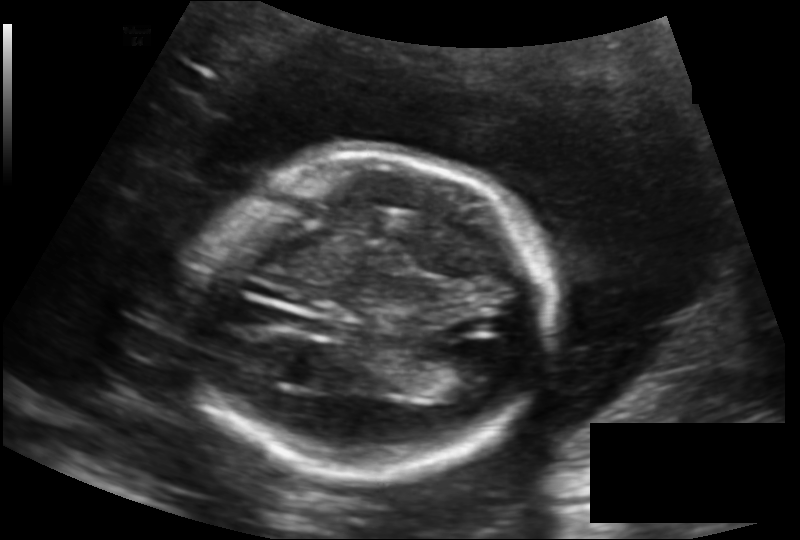
Fetal head ultrasound. Image width: 122.9 mm. Give [x1,y1,x2,y2] bounding boxes for each visible structure among: fetal head, CSP, LV.

Head: [189,154,550,471]